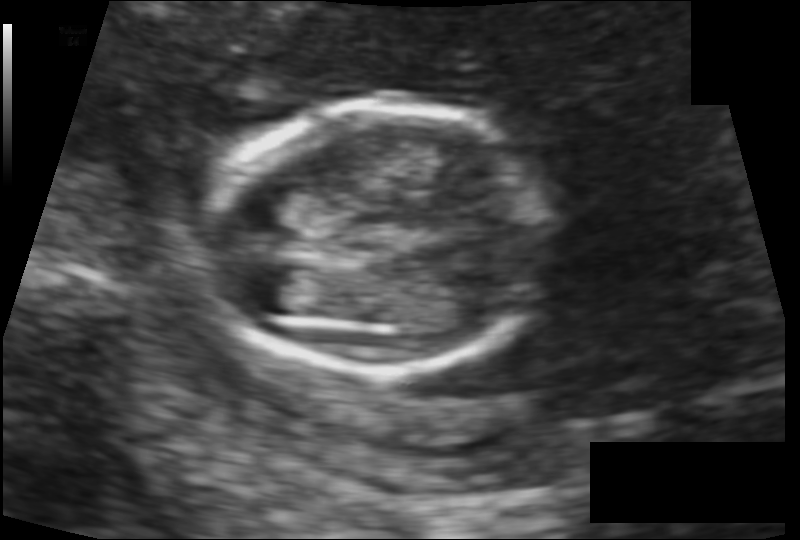
Measure the fetal head circumference shown in this ultrasound image. Image width: 88.5 mm.

Head circumference: 108.0 mm.